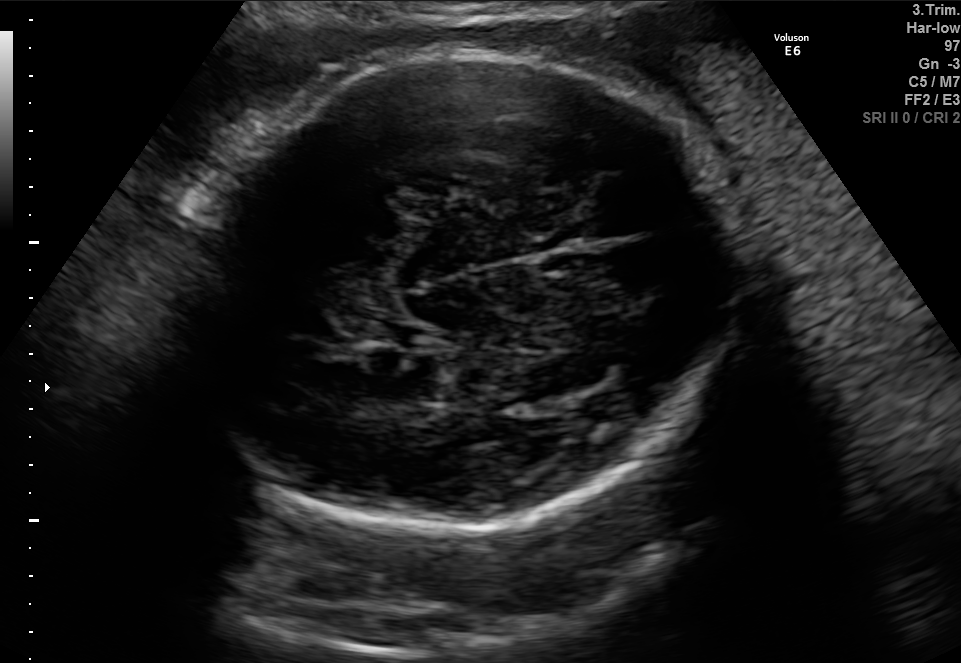
Fetal brain, trans-thalamic plane. Locate the fetal head.

Head: [187,55,738,534]